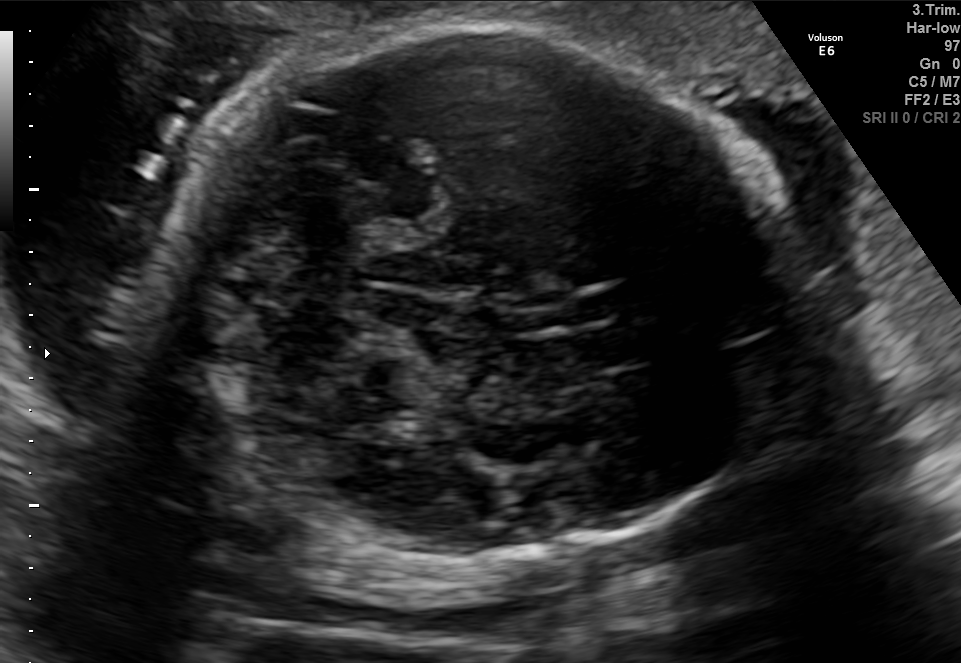
In this fetal brain, trans-cerebellum plane, give bounding boxes for the head outline, cavum septum pellucidum (CSP), and lateral ventricle (LV), where visible.

Head: [162,26,795,561]